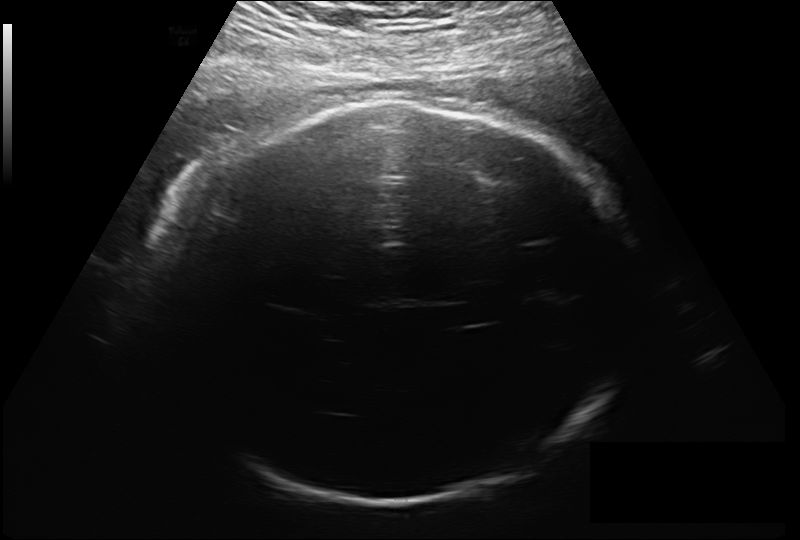
Fetal head ultrasound. Image width: 170.5 mm. Where is the fetal head?

Head bounding box: [164,100,629,506]